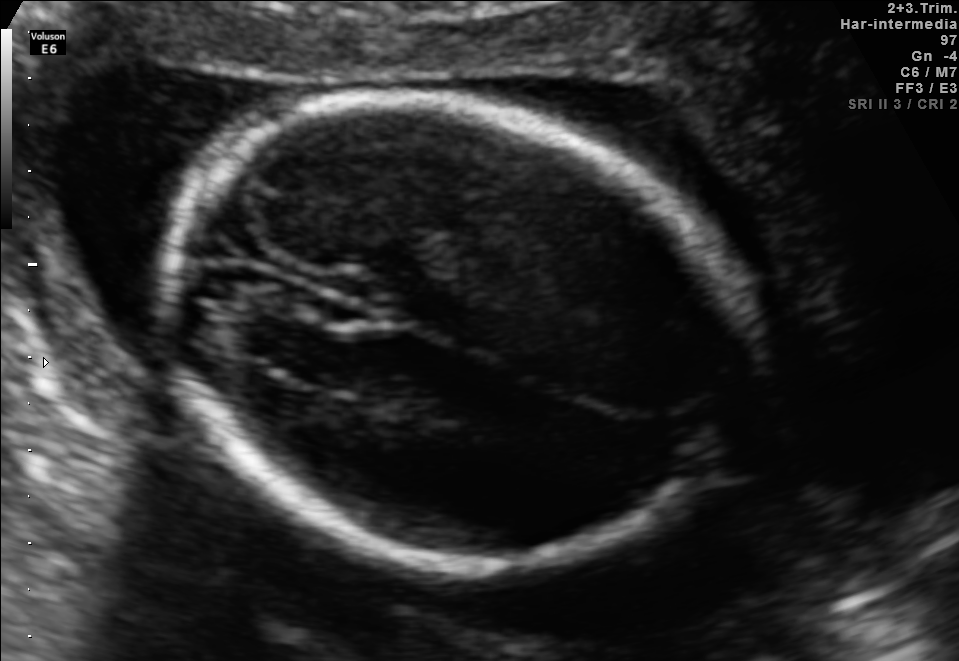
This is a 2D ultrasound frame. Does it show fetal abdomen, fetal brain, fetal femur, fetal thorax, maternal cervix, or other? If it's fetal brain and one of the three standard brain planes (trans-thalamic, trans-cerebellum, trans-ventricular), name which.

Fetal brain (trans-thalamic plane)